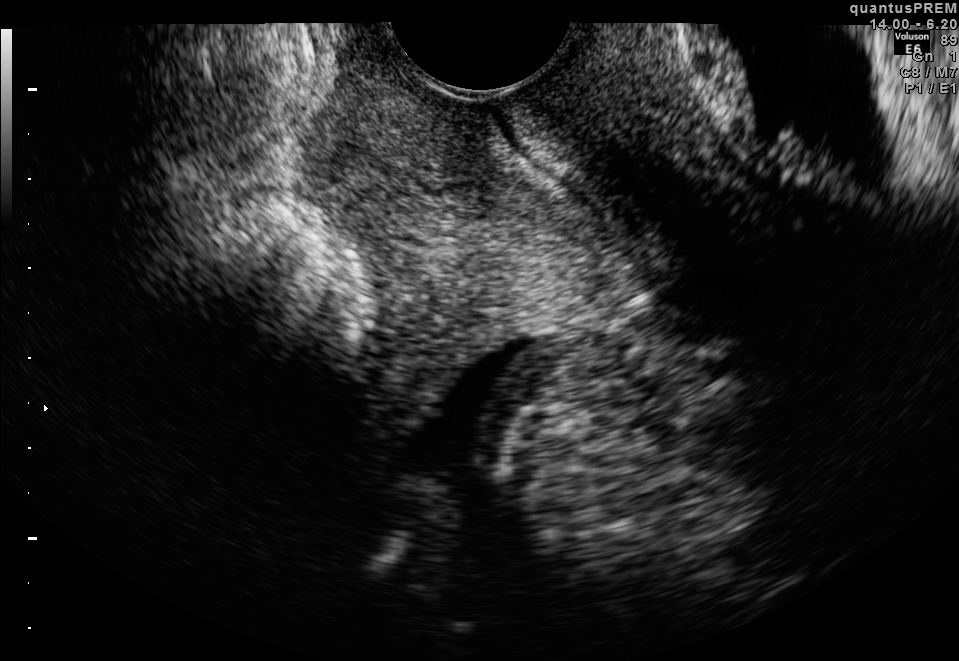
Identify the standard plane in this ultrasound image: fetal abdomen, fetal brain, fetal femur, fetal thorax, maternal cervix, or other. If it's fetal brain and one of the three standard brain planes (trans-thalamic, trans-cerebellum, trans-ventricular), name which.

Maternal cervix